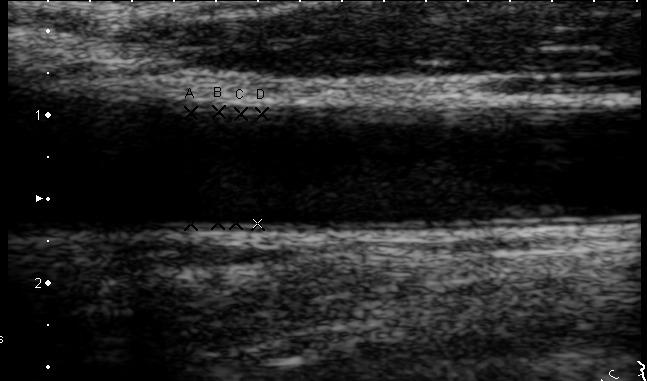
This is a 2D ultrasound frame. Does it show fetal abdomen, fetal brain, fetal femur, fetal thorax, maternal cervix, or other? If it's fetal brain and one of the three standard brain planes (trans-thalamic, trans-cerebellum, trans-ventricular), name which.

Other